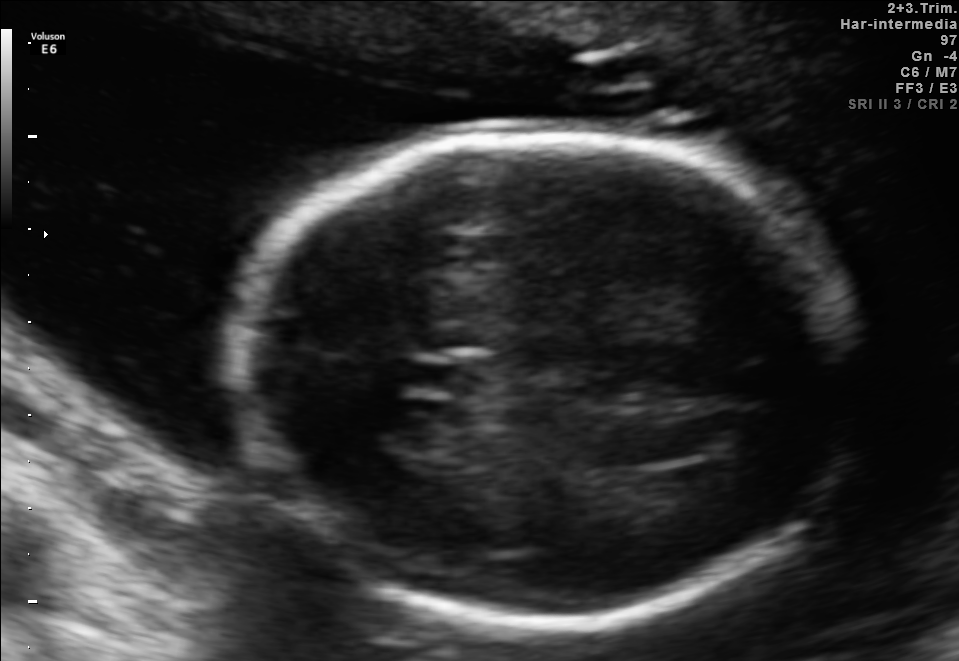
Fetal brain, trans-thalamic plane. Locate the fetal head.

Head: [239,135,850,620]